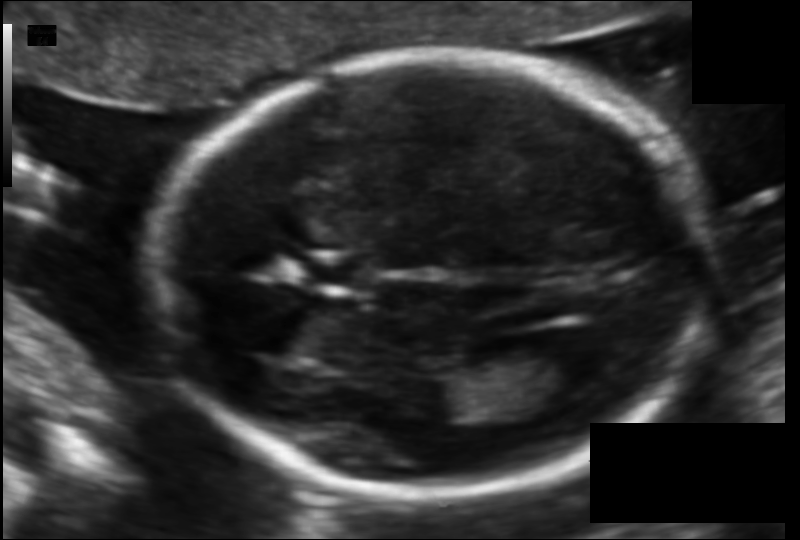
Fetal head ultrasound. Image width: 83.8 mm. Locate the fetal head and, if visible, the cavum septum pellucidum (CSP) and lateral ventricle (LV). Give bounding boxes as [x1,y1,x2,y2].

Head: [158,53,706,500]
CSP: [306,254,374,289]
Lateral ventricle: [517,324,614,407]